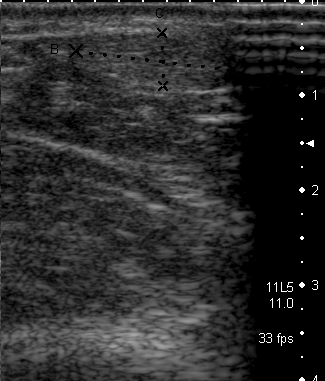
Which standard ultrasound plane is shown: fetal abdomen, fetal brain, fetal femur, fetal thorax, maternal cervix, or other? If it's fetal brain and one of the three standard brain planes (trans-thalamic, trans-cerebellum, trans-ventricular), name which.

Other